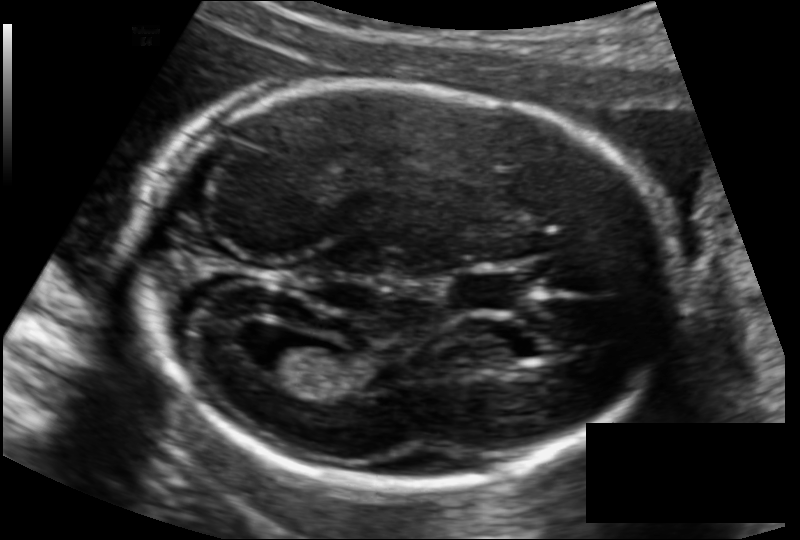
Measure the fetal head circumference shown in this ultrasound image. Image width: 97.7 mm.

Head circumference: 185.4 mm.